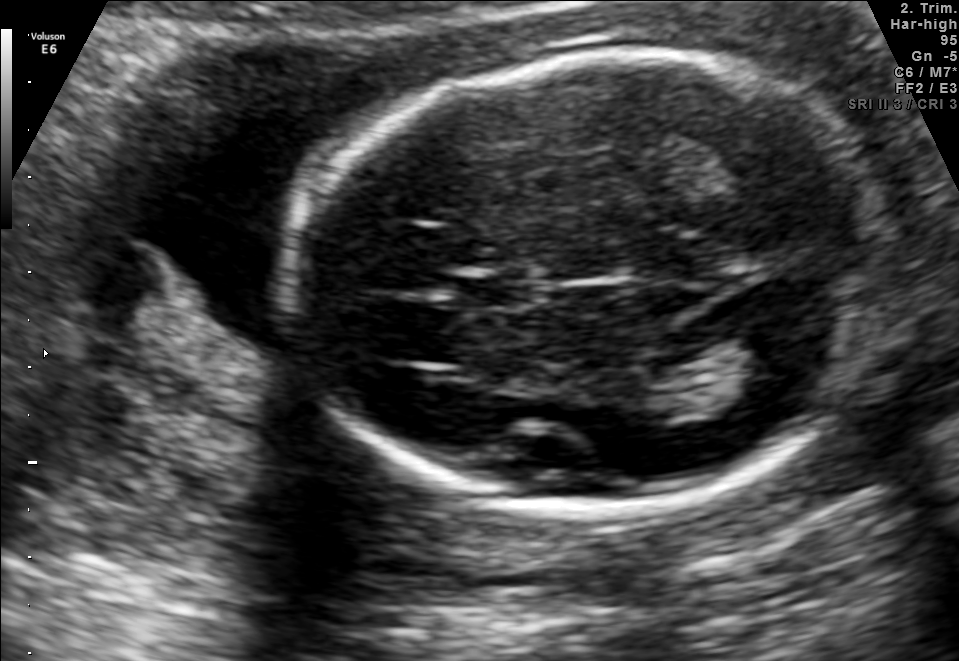
Fetal brain, trans-thalamic plane. Locate the lateral ventricle.

Lateral ventricle: [692,330,820,418]